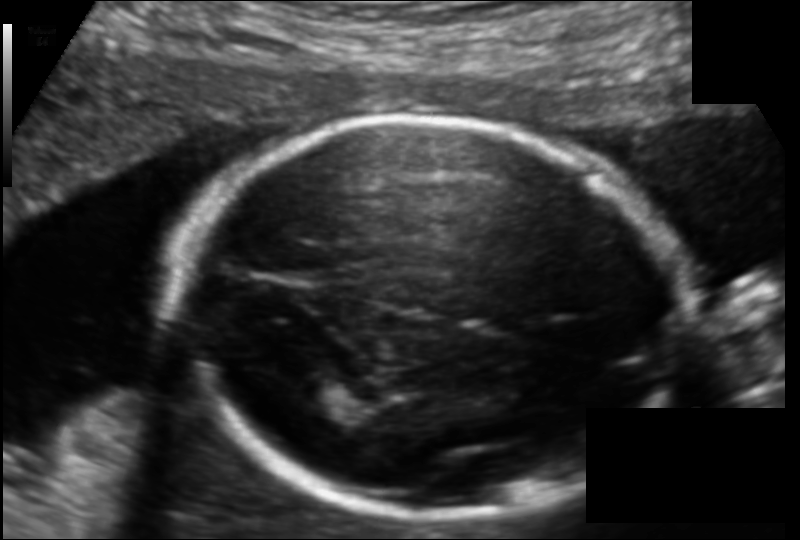
Estimate the fetal head circumference from this 2D ultrasound. Image width: 96.3 mm.

Head circumference: 172.9 mm.